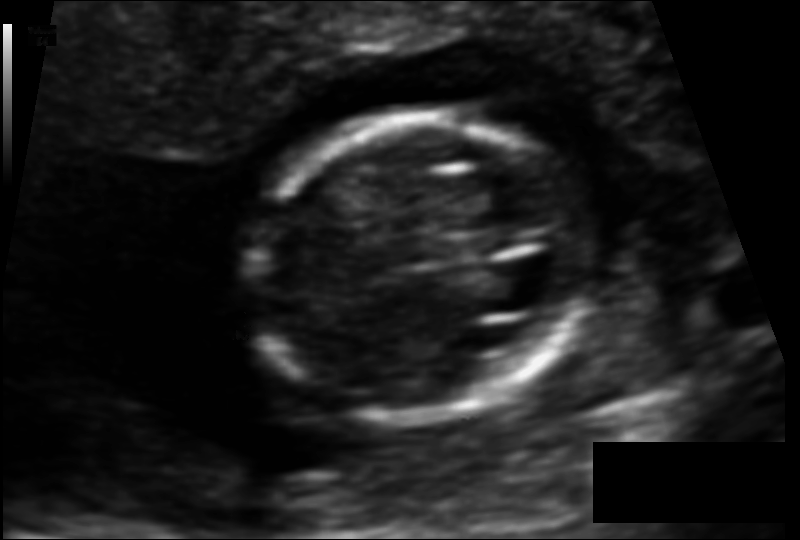
What is the fetal head circumference? Image width is 73.5 mm.

95.6 mm